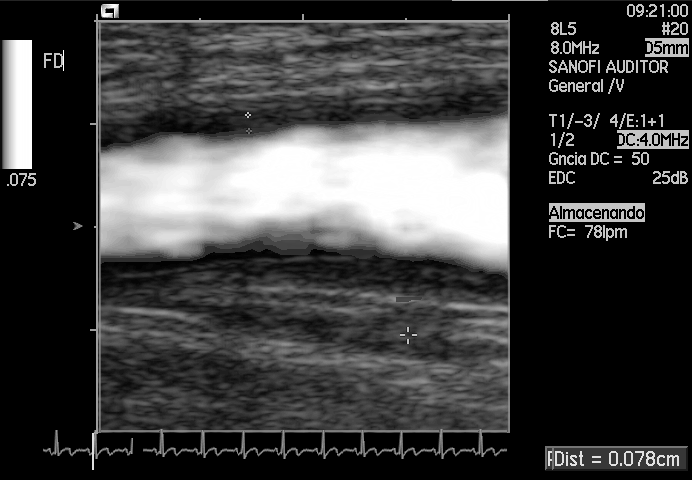
Which standard ultrasound plane is shown: fetal abdomen, fetal brain, fetal femur, fetal thorax, maternal cervix, or other? If it's fetal brain and one of the three standard brain planes (trans-thalamic, trans-cerebellum, trans-ventricular), name which.

Other